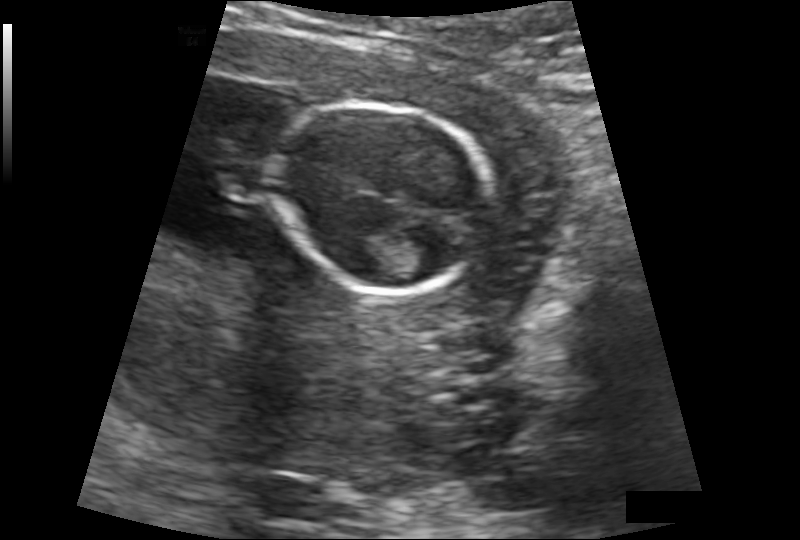
Fetal head ultrasound. Image width: 105.8 mm. Locate the fetal head and, if visible, the cavum septum pellucidum (CSP) and lateral ventricle (LV). Give bounding boxes as [x1,y1,x2,y2].

Head: [274,105,492,291]